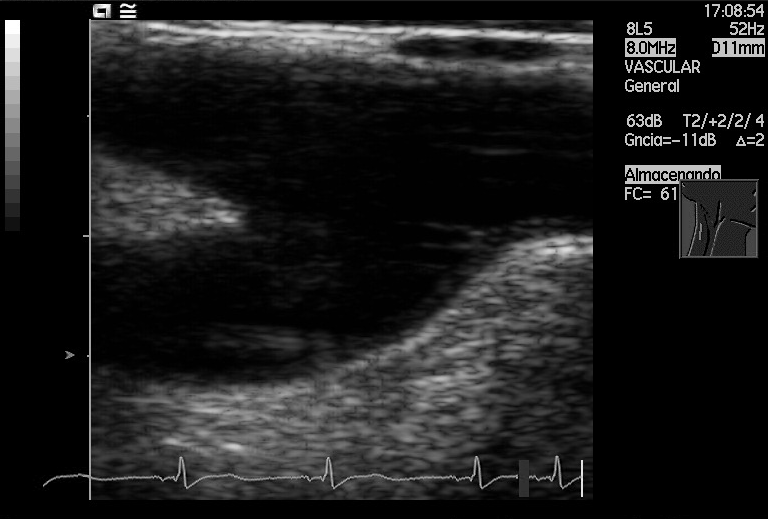
Which standard ultrasound plane is shown: fetal abdomen, fetal brain, fetal femur, fetal thorax, maternal cervix, or other? If it's fetal brain and one of the three standard brain planes (trans-thalamic, trans-cerebellum, trans-ventricular), name which.

Other